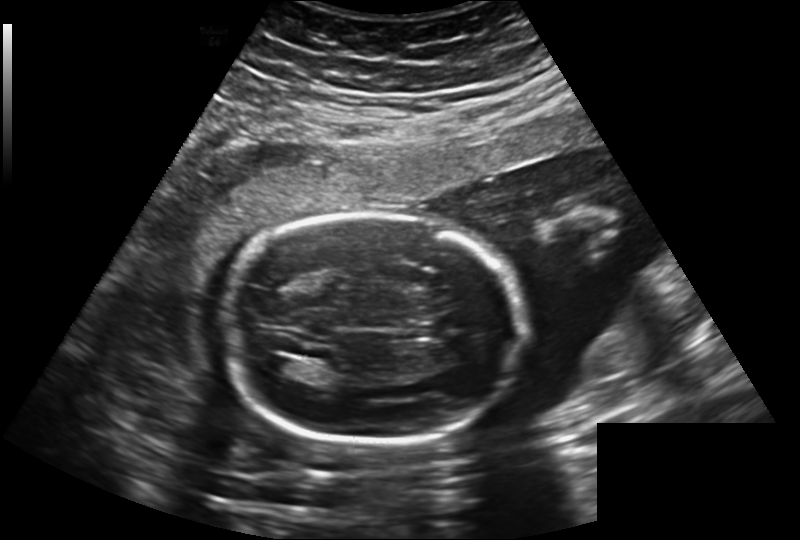
Fetal head ultrasound. Image width: 192.6 mm. Locate the fetal head.

Head: [225,214,523,447]